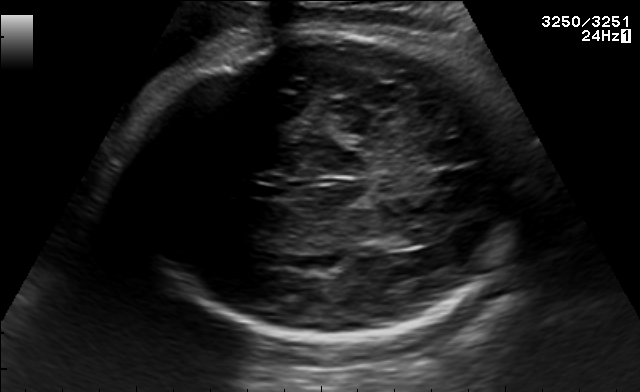
Fetal brain, trans-thalamic plane. Where is the cavum septum pellucidum?

CSP bounding box: [250,183,283,200]